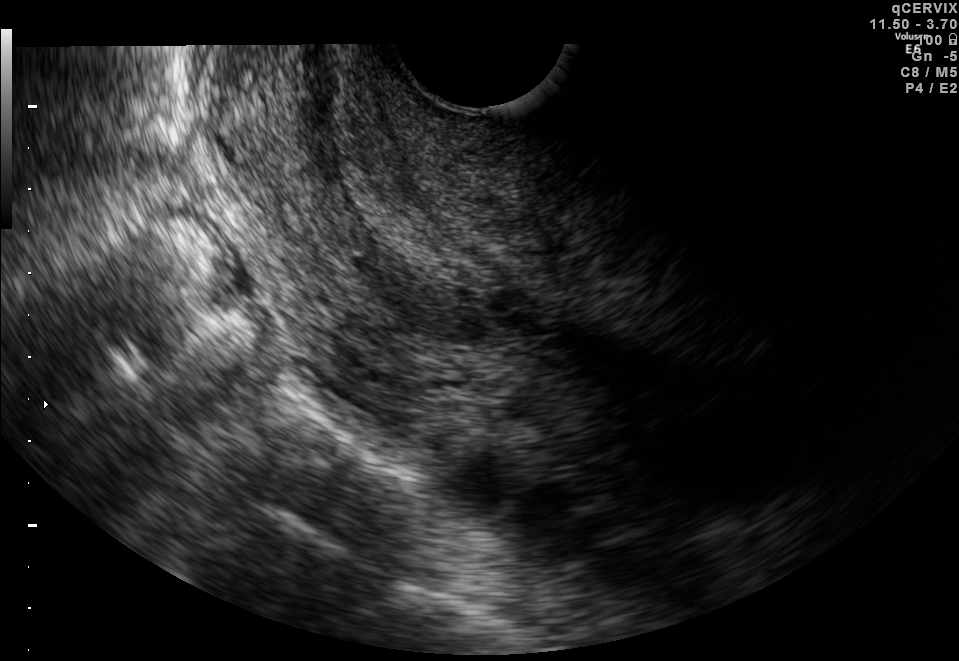
This is a 2D ultrasound frame. Does it show fetal abdomen, fetal brain, fetal femur, fetal thorax, maternal cervix, or other? If it's fetal brain and one of the three standard brain planes (trans-thalamic, trans-cerebellum, trans-ventricular), name which.

Maternal cervix